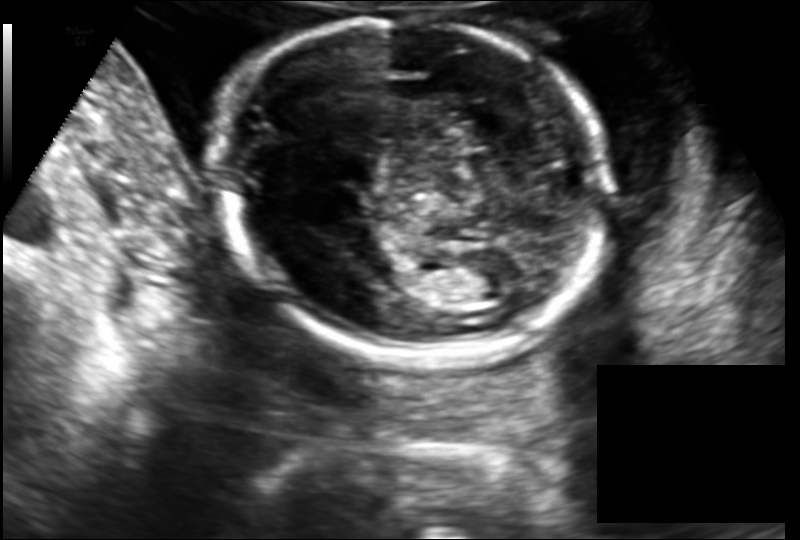
Fetal head ultrasound. Image width: 119.1 mm. Where is the fetal head?

Head bounding box: [214,20,607,361]